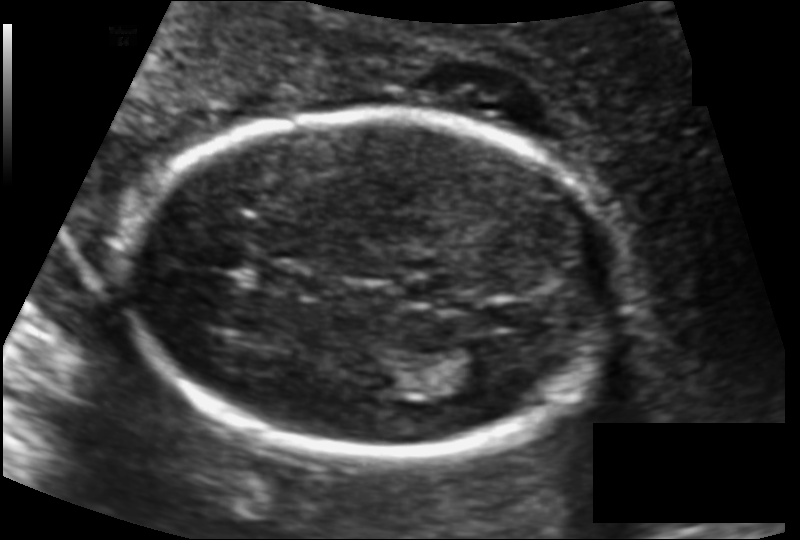
Fetal head ultrasound. Image width: 93.7 mm. Locate the lateral ventricle.

Lateral ventricle: [437,339,510,393]